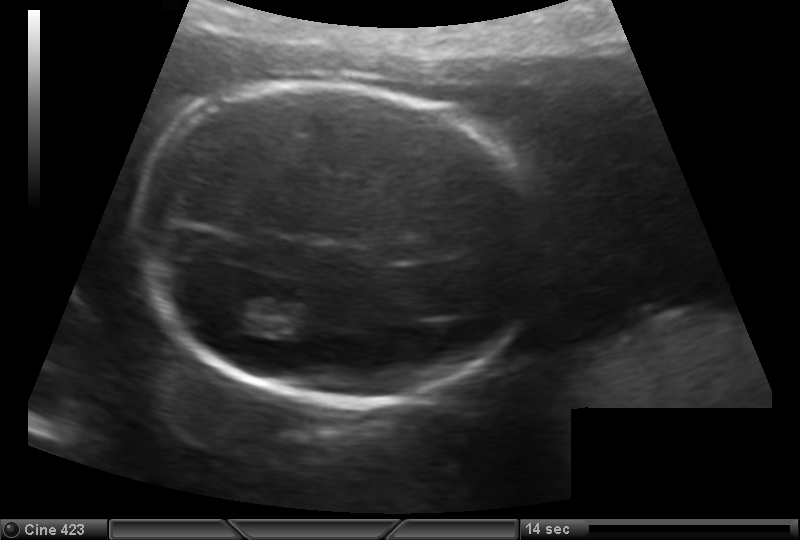
Measure the fetal head circumference shown in this ultrasound image. Image width: 117.9 mm.

Head circumference: 177.4 mm.